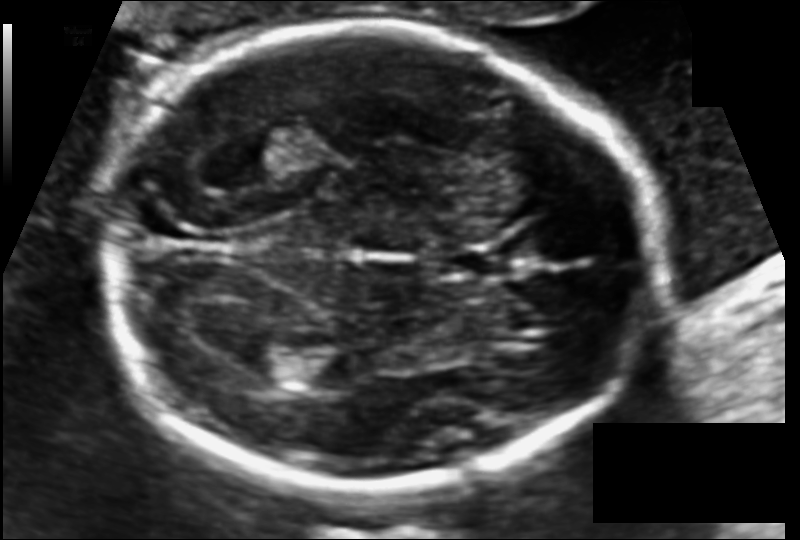
Fetal head ultrasound. Image width: 87.7 mm. Give [x1,y1,x2,y2] bounding boxes for each visible structure among: fetal head, CSP, LV.

Head: [104,25,652,490]
CSP: [438,242,513,281]
Lateral ventricle: [242,348,309,386]